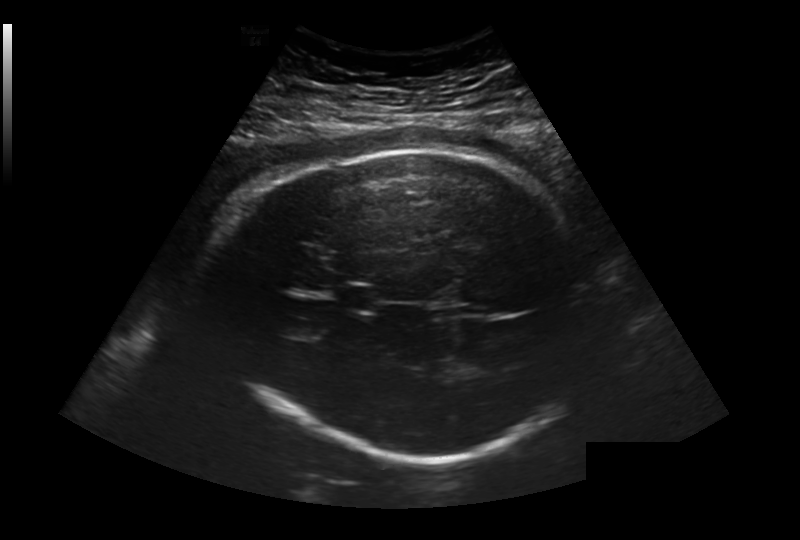
Fetal head ultrasound. Image width: 224.9 mm. Locate the fetal head.

Head: [216,149,602,458]